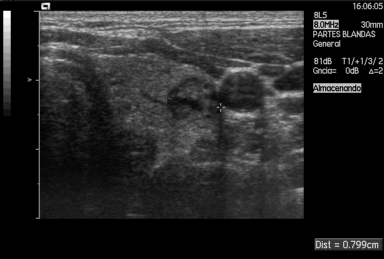
Which standard ultrasound plane is shown: fetal abdomen, fetal brain, fetal femur, fetal thorax, maternal cervix, or other? If it's fetal brain and one of the three standard brain planes (trans-thalamic, trans-cerebellum, trans-ventricular), name which.

Other